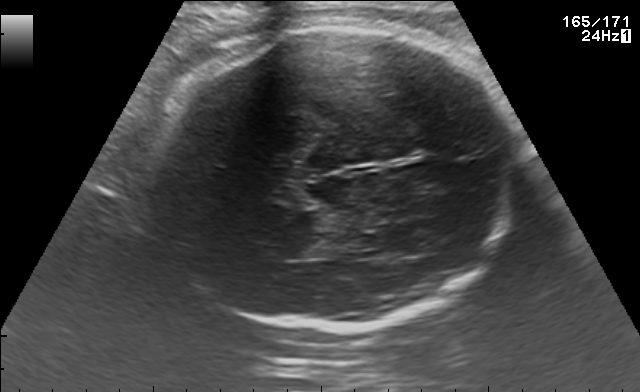
Fetal brain, trans-thalamic plane. Locate the fetal head and, if visible, the cavum septum pellucidum (CSP) and lateral ventricle (LV). Give bounding boxes as [x1,y1,x2,y2].

Head: [142,21,515,332]